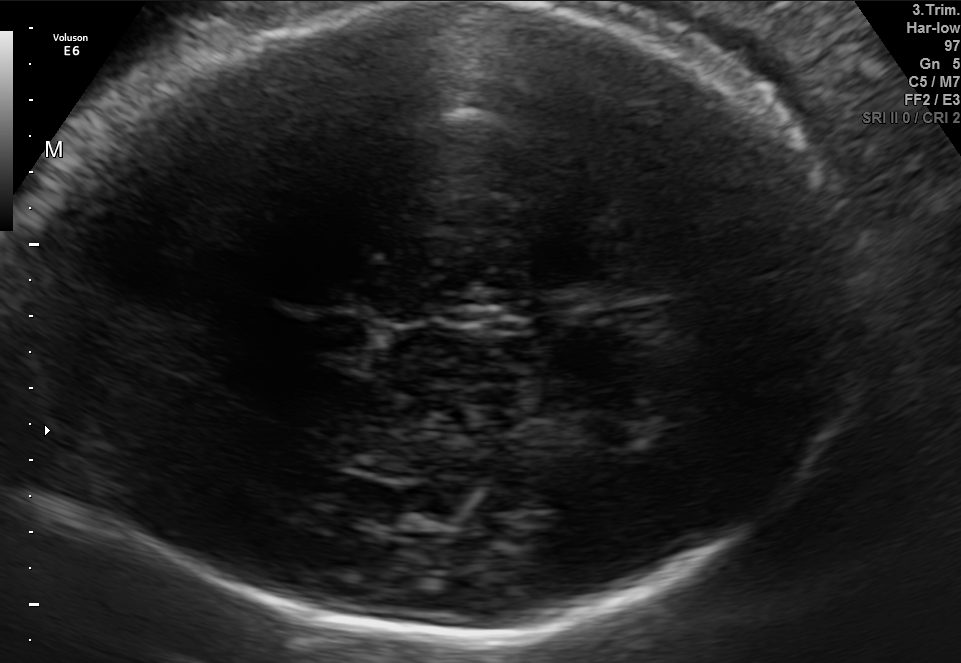
Fetal brain, trans-thalamic plane. Where is the cavum septum pellucidum?

CSP bounding box: [300,312,370,352]